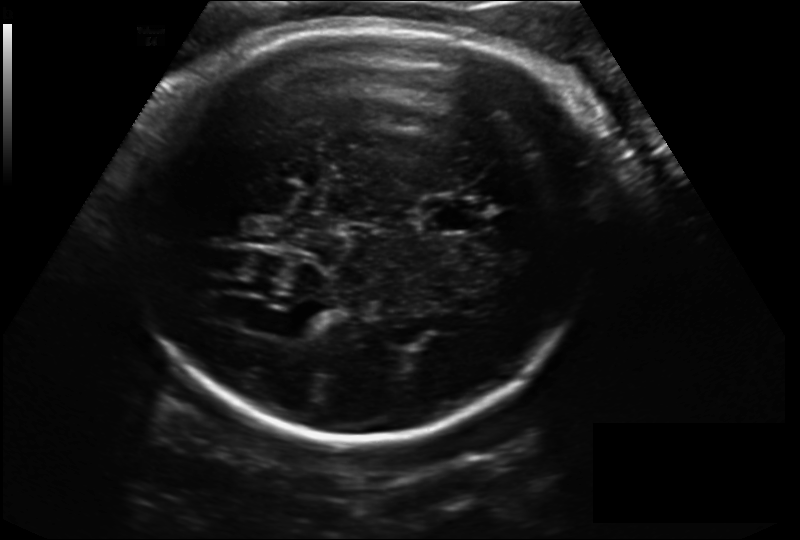
Fetal head ultrasound. Image width: 158.7 mm. Locate the lateral ventricle.

Lateral ventricle: [266,307,321,344]